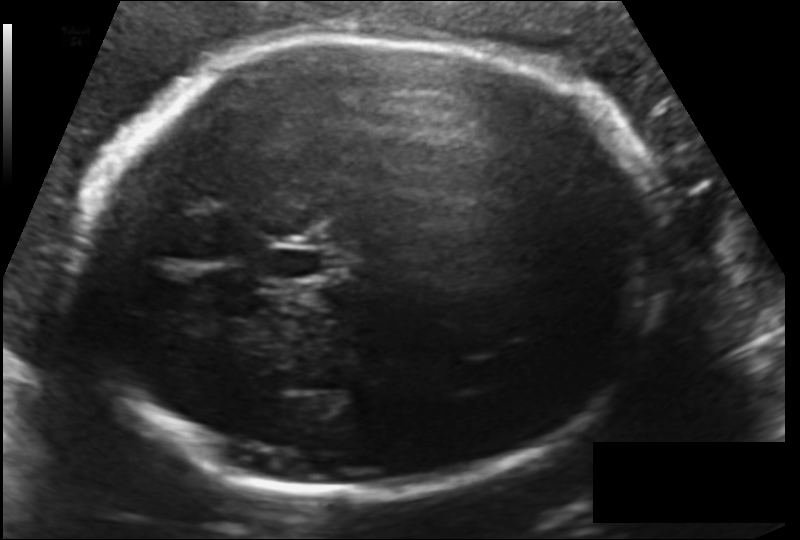
Fetal head ultrasound. Image width: 122.1 mm. Where is the fetal head?

Head bounding box: [74,35,666,498]